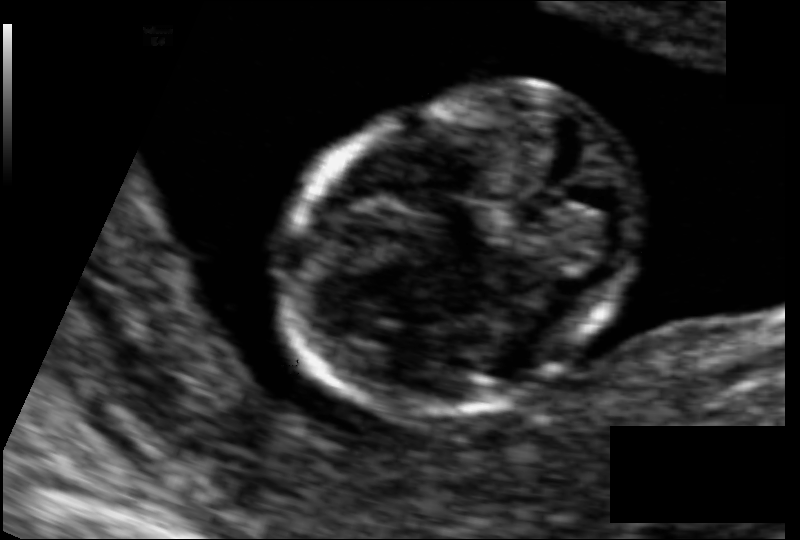
Estimate the fetal head circumference from this 2D ultrasound.

Head circumference: 72.8 mm (image width 52.4 mm).